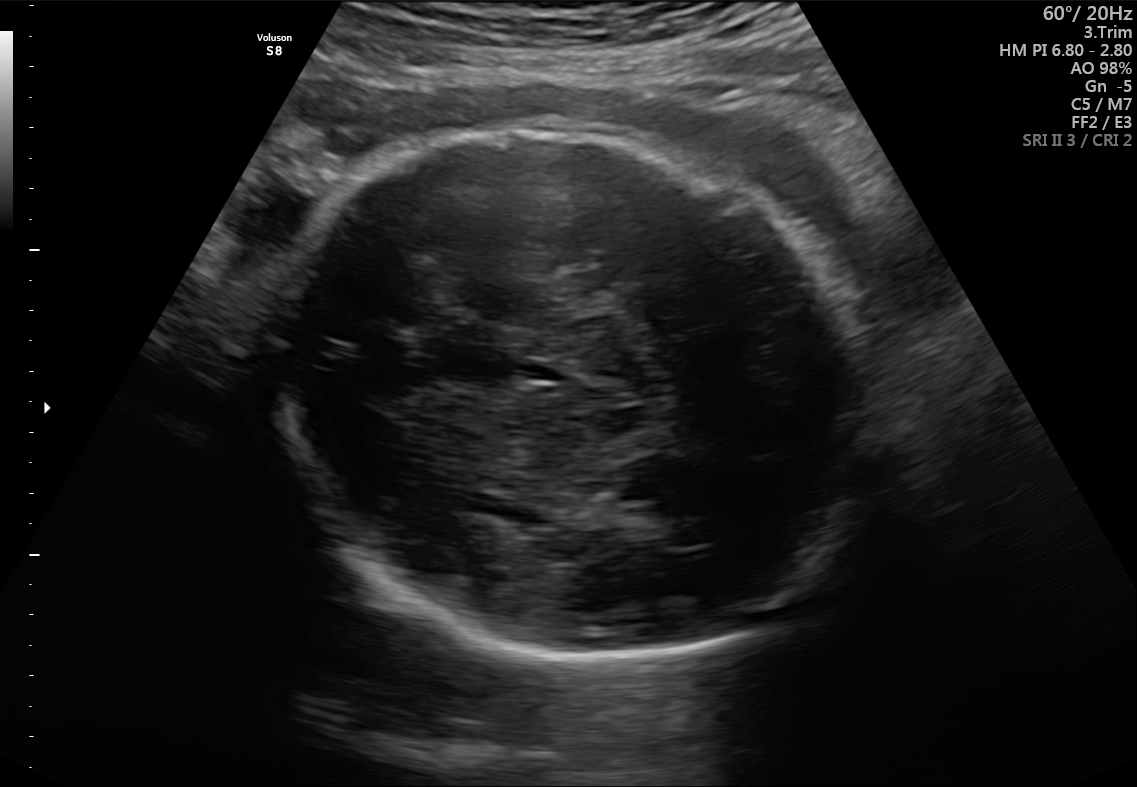
In this fetal brain, trans-thalamic plane, give the bounding box of the fetal head.

[262,132,880,667]